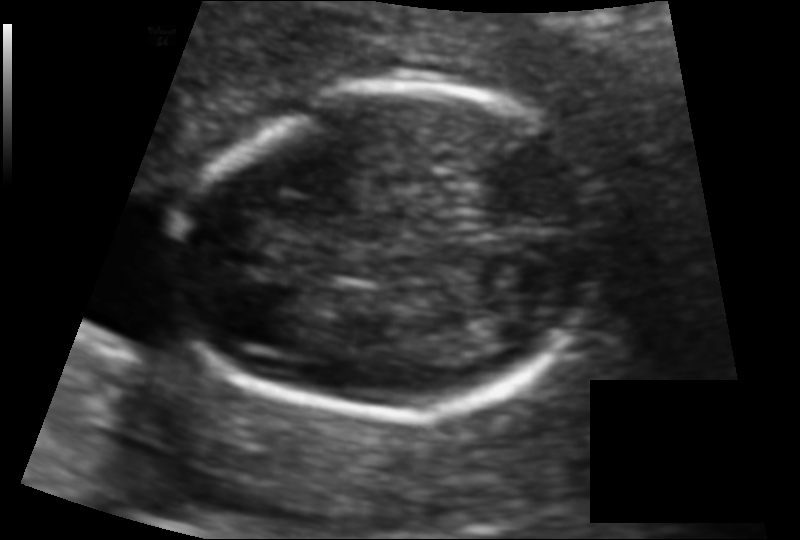
Fetal head ultrasound. Image width: 76.2 mm. Give [x1,y1,x2,y2] bounding boxes for each visible structure among: fetal head, CSP, LV.

Head: [176,86,602,415]